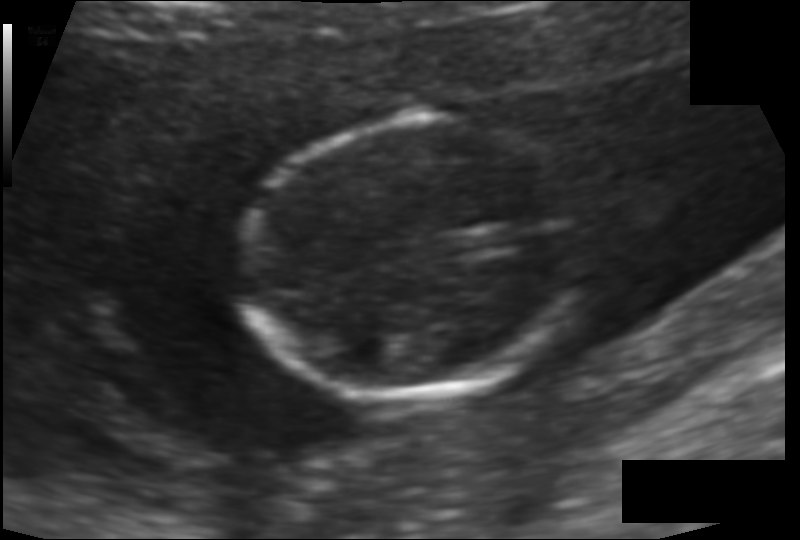
Estimate the fetal head circumference from this 2D ultrasound.

Head circumference: 99.4 mm (image width 77.6 mm).